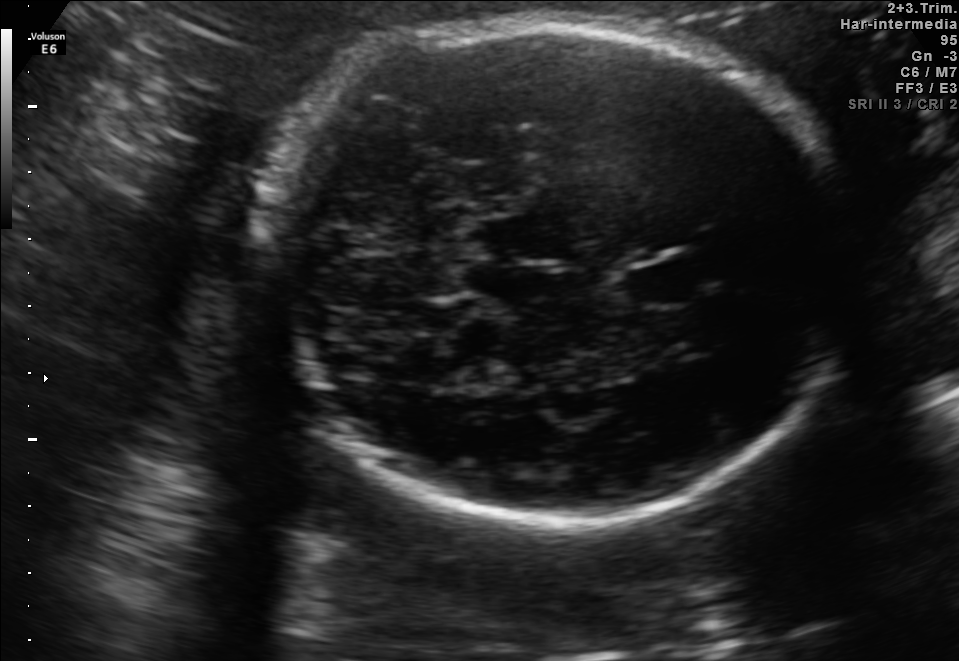
In this fetal brain, trans-cerebellum plane, give bounding boxes for the head outline, cavum septum pellucidum (CSP), and lateral ventricle (LV), where visible.

Head: [263,16,856,525]
CSP: [623,247,711,316]